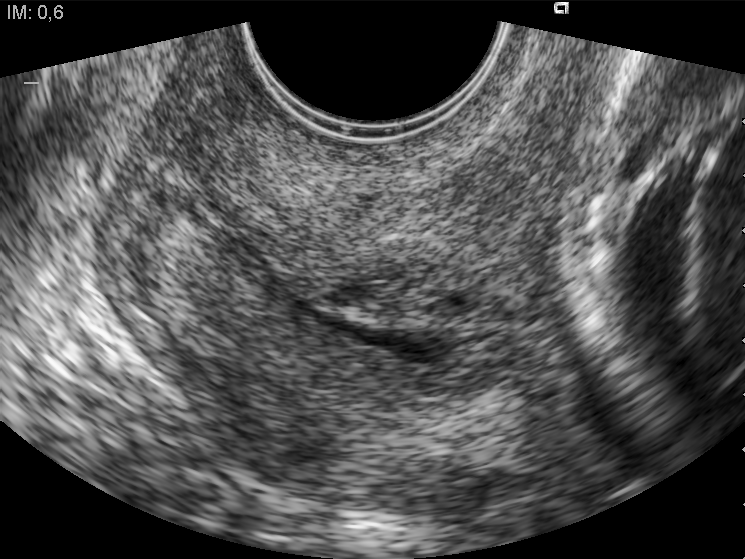
Identify the standard plane in this ultrasound image: fetal abdomen, fetal brain, fetal femur, fetal thorax, maternal cervix, or other. If it's fetal brain and one of the three standard brain planes (trans-thalamic, trans-cerebellum, trans-ventricular), name which.

Maternal cervix